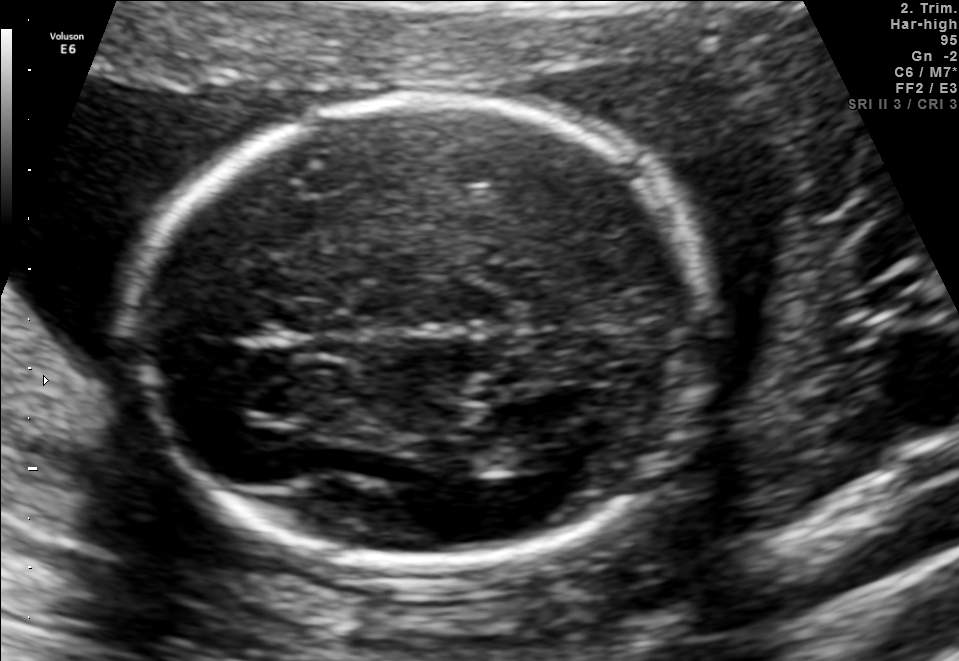
Fetal brain, trans-thalamic plane. Locate the lateral ventricle.

Lateral ventricle: [471,431,565,478]